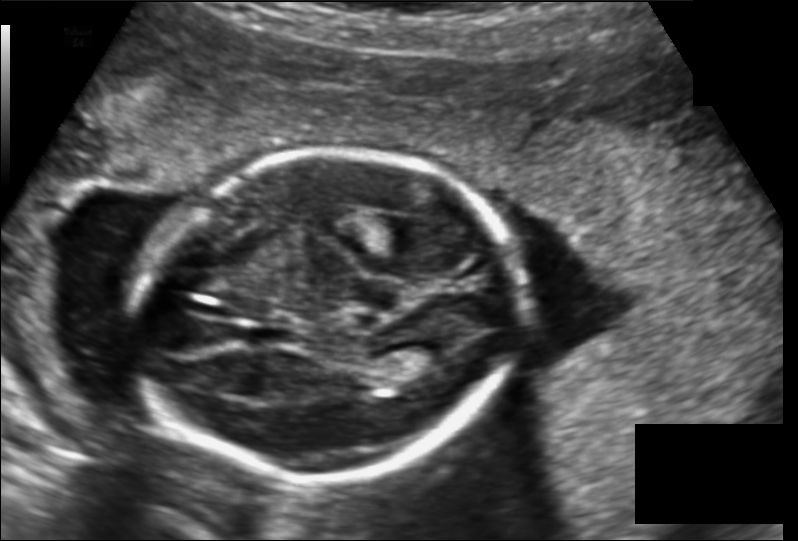
Fetal head ultrasound. Image width: 118.8 mm. Locate the cavum septum pellucidum.

CSP: [250,324,294,346]